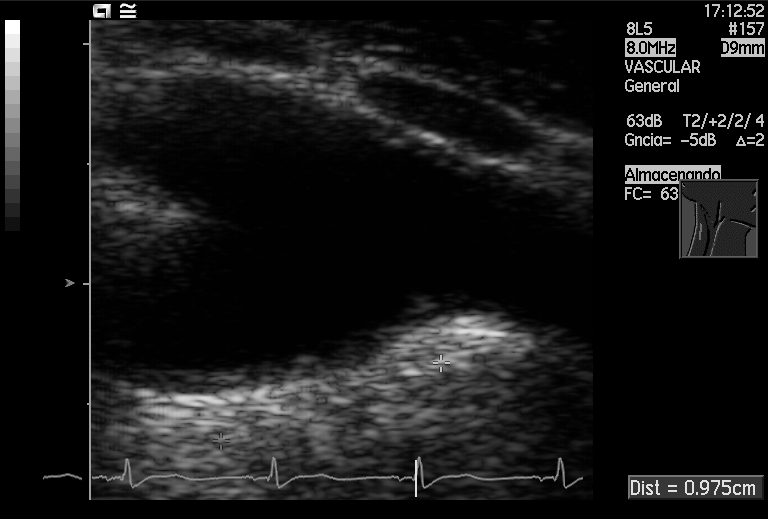
Which standard ultrasound plane is shown: fetal abdomen, fetal brain, fetal femur, fetal thorax, maternal cervix, or other? If it's fetal brain and one of the three standard brain planes (trans-thalamic, trans-cerebellum, trans-ventricular), name which.

Other